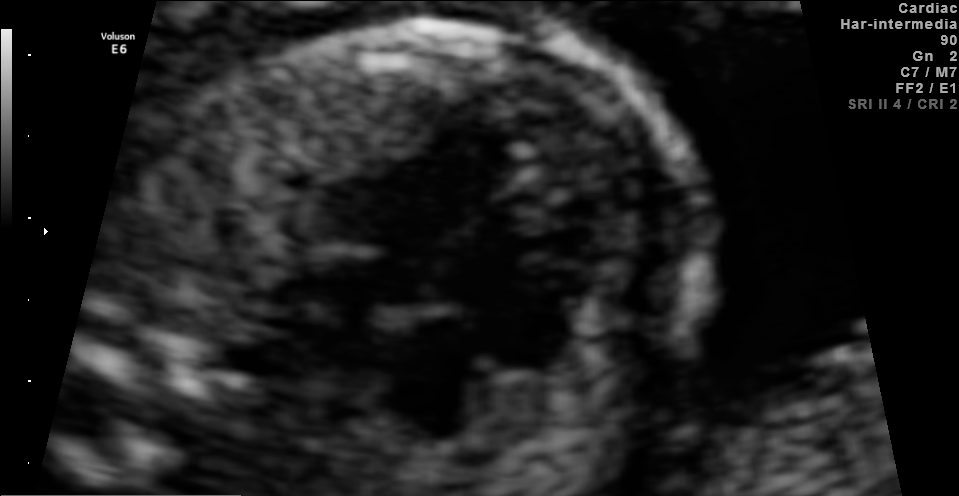
Classify this ultrasound image as one of these — fetal abdomen, fetal brain, fetal femur, fetal thorax, maternal cervix, or other. If it's fetal brain and one of the three standard brain planes (trans-thalamic, trans-cerebellum, trans-ventricular), name which.

Fetal thorax